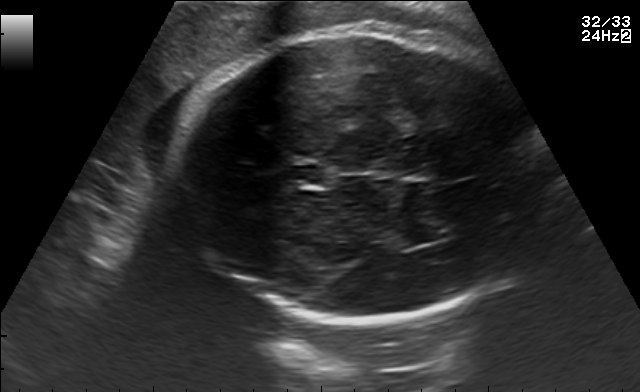
Fetal brain, trans-thalamic plane. Locate the fetal head.

Head: [168,29,545,320]